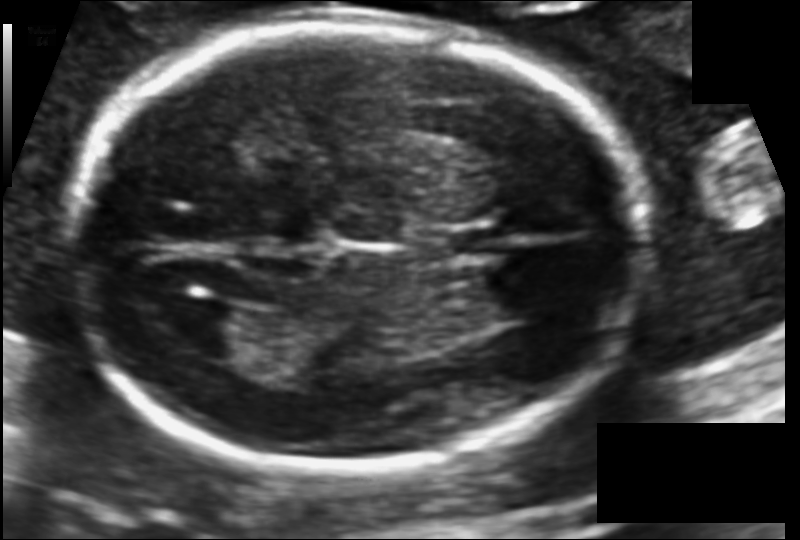
Fetal head ultrasound. Image width: 90.1 mm. Locate the fetal head.

Head: [63,25,650,471]